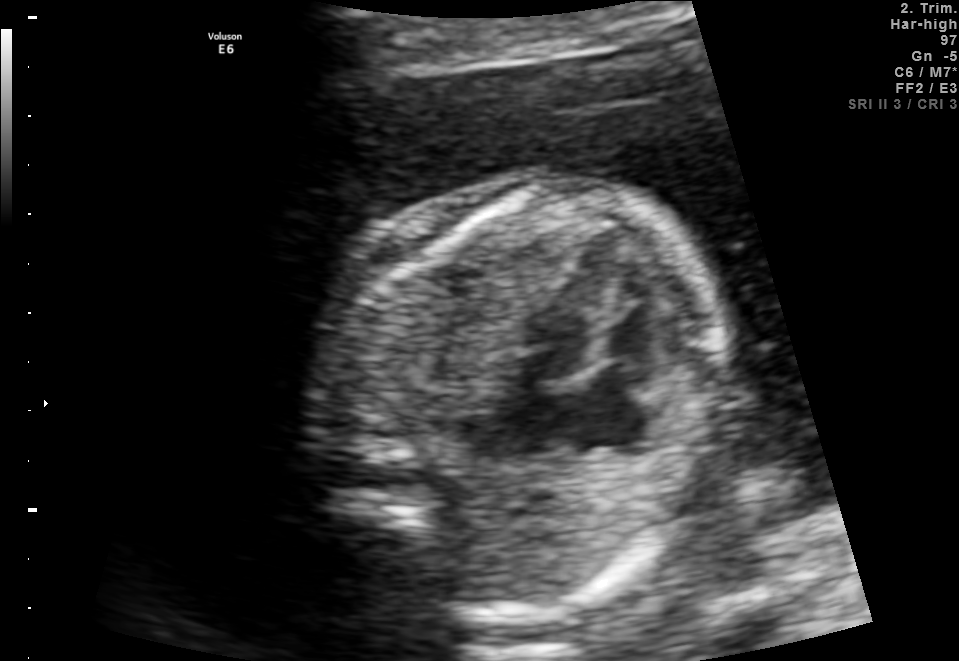
This is a 2D ultrasound frame. Does it show fetal abdomen, fetal brain, fetal femur, fetal thorax, maternal cervix, or other? If it's fetal brain and one of the three standard brain planes (trans-thalamic, trans-cerebellum, trans-ventricular), name which.

Fetal thorax